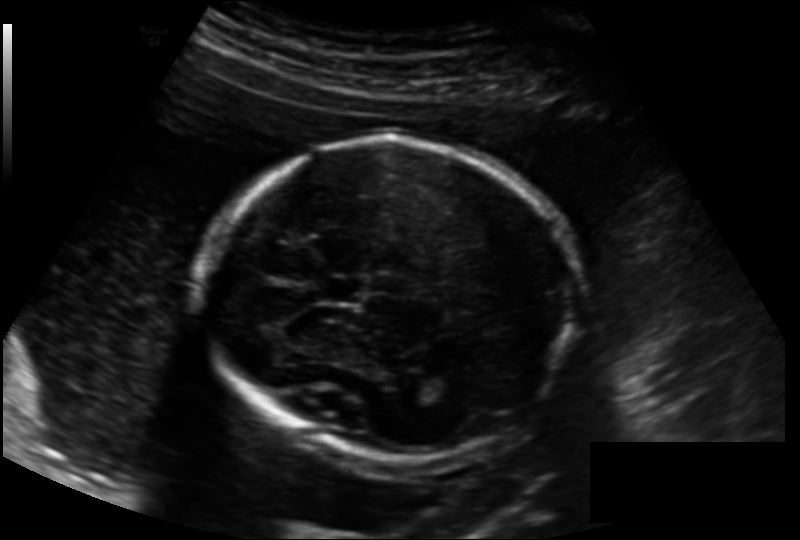
From this fetal ultrasound, estimate the head circumference (image width 126.5 mm).

Head circumference: 177.8 mm.